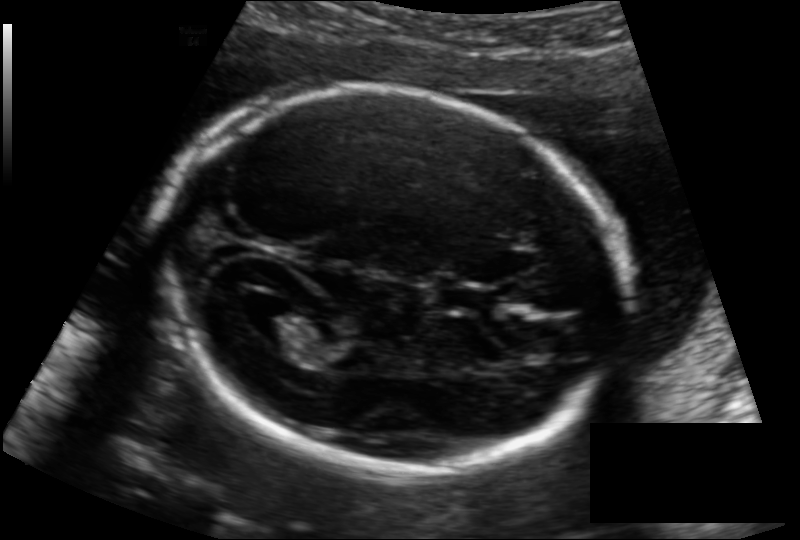
Fetal head ultrasound. Image width: 106.5 mm. Locate the cavum septum pellucidum.

CSP: [439,283,499,315]